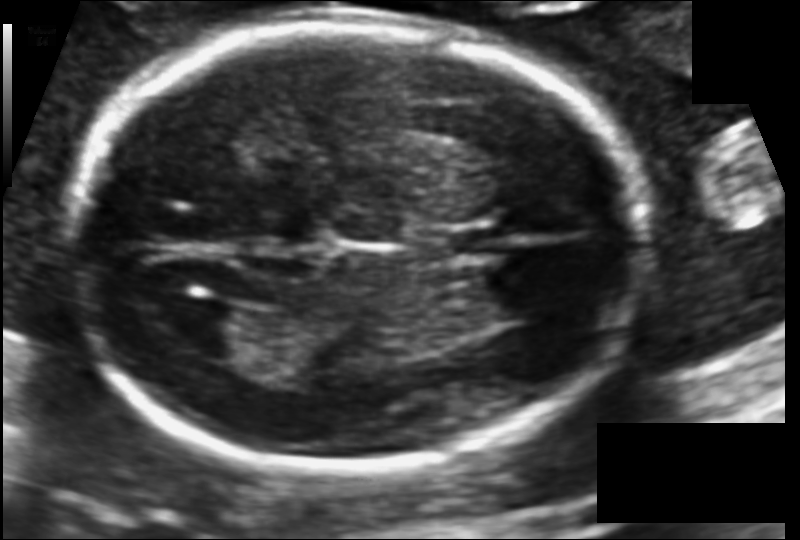
Fetal head ultrasound. Image width: 90.1 mm. Where is the lateral ventricle?

Lateral ventricle bounding box: [157,293,251,364]